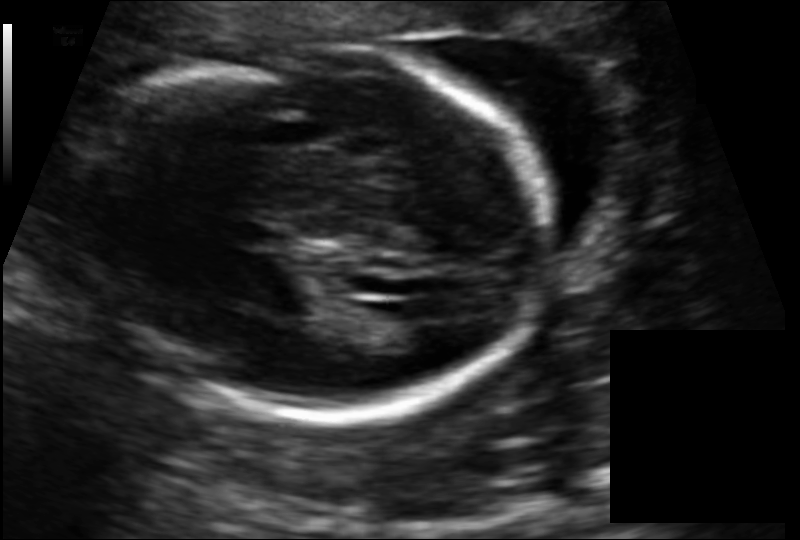
What is the fetal head circumference? Image width is 108.7 mm.

185.5 mm